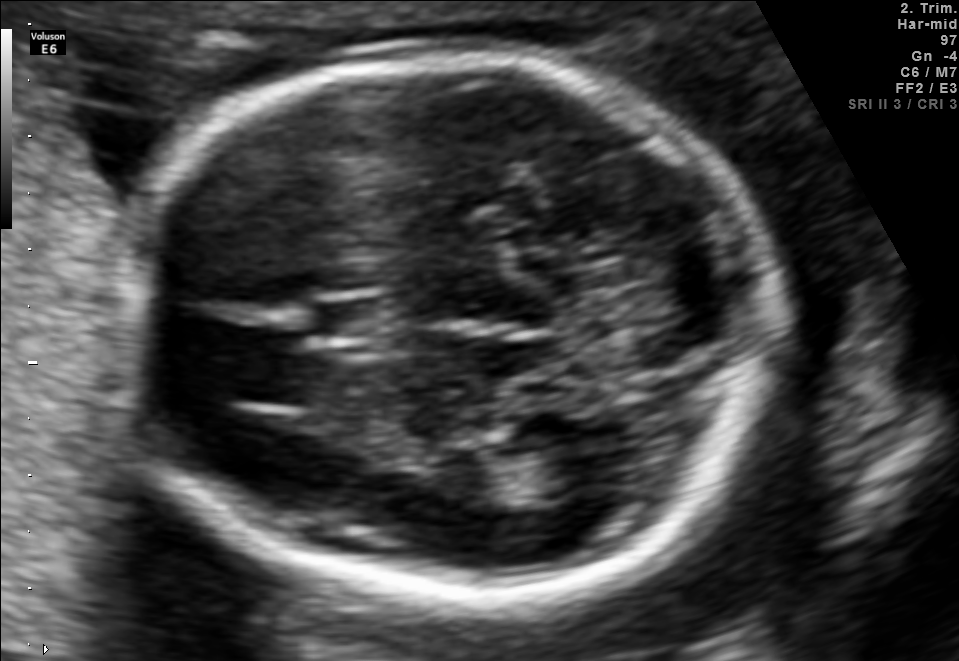
Fetal brain, trans-thalamic plane. Where is the cavum septum pellucidum?

CSP bounding box: [311,297,400,341]